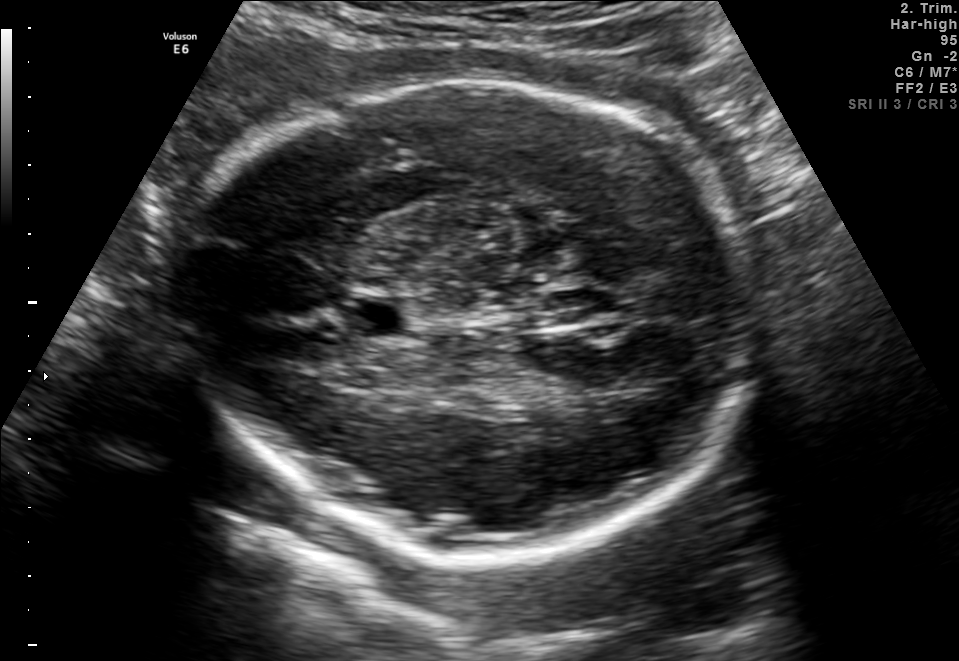
Fetal brain, trans-thalamic plane. Locate the fetal head and, if visible, the cavum septum pellucidum (CSP) and lateral ventricle (LV). Give bounding boxes as [x1,y1,x2,y2].

Head: [180,76,751,547]
CSP: [351,297,407,338]